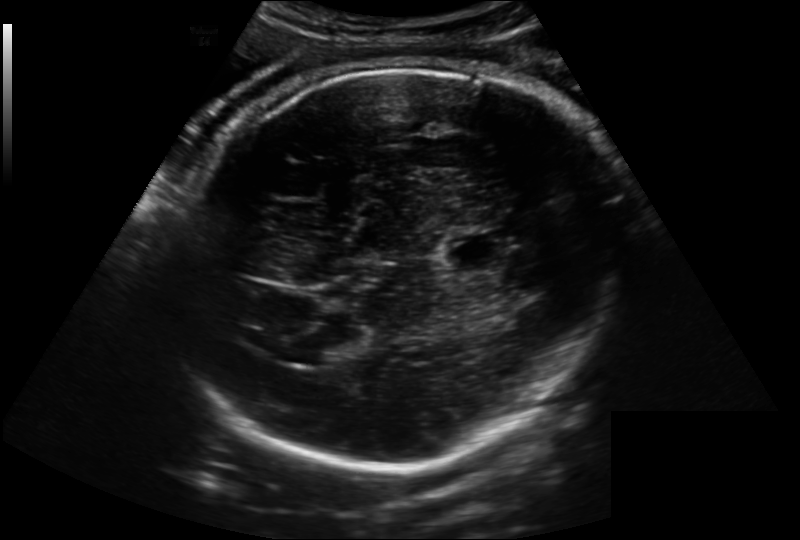
Fetal head ultrasound. Image width: 177.3 mm. Where is the cavum septum pellucidum?

CSP bounding box: [441,226,518,280]